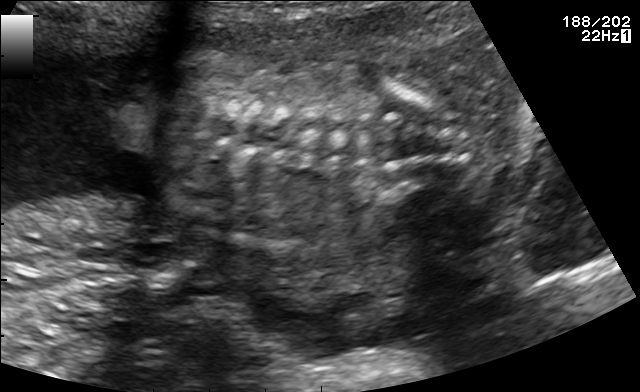
Classify this ultrasound image as one of these — fetal abdomen, fetal brain, fetal femur, fetal thorax, maternal cervix, or other. If it's fetal brain and one of the three standard brain planes (trans-thalamic, trans-cerebellum, trans-ventricular), name which.

Other